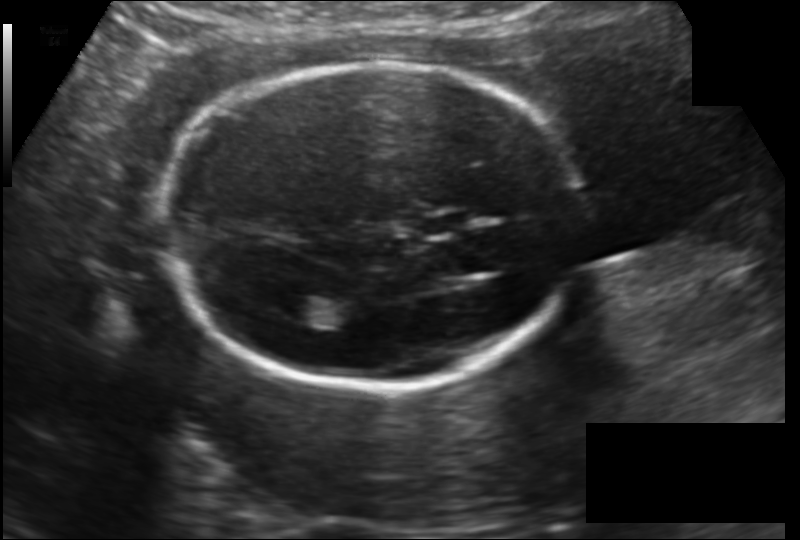
What is the fetal head circumference? Image width is 118.1 mm.

178.8 mm